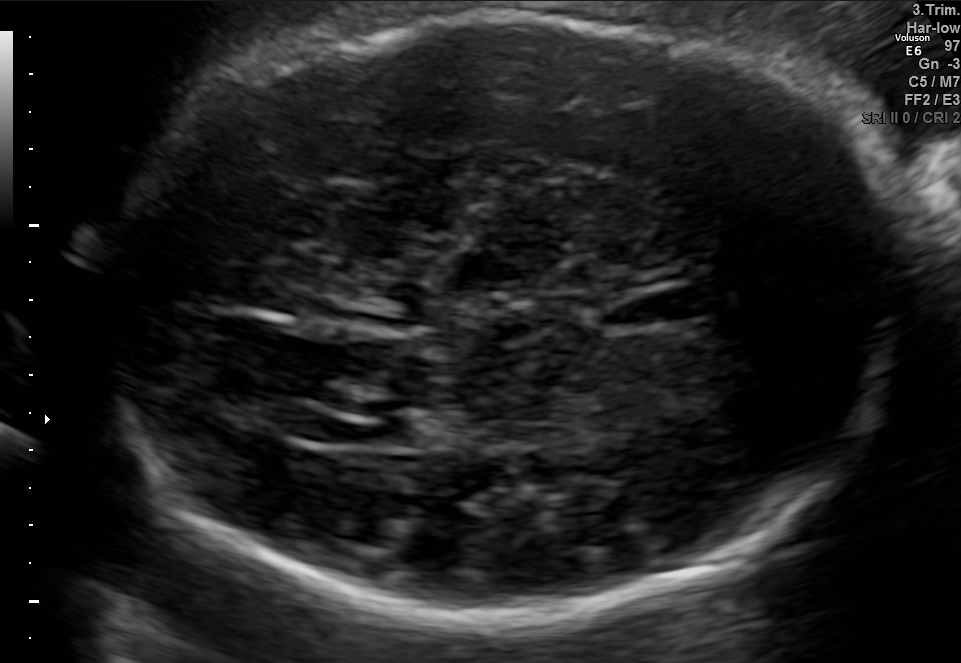
Fetal brain, trans-ventricular plane. Where is the fetal head?

Head bounding box: [90,11,917,630]